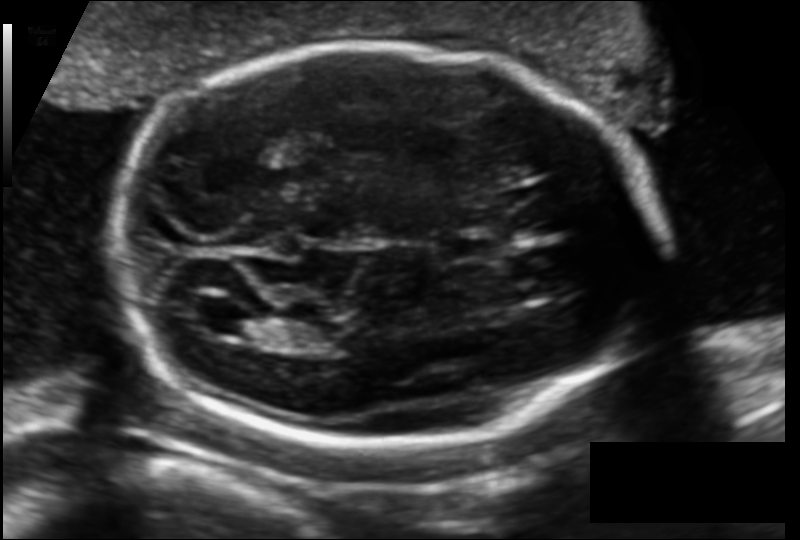
Fetal head ultrasound. Image width: 103.4 mm. Where is the lateral ventricle?

Lateral ventricle bounding box: [188,295,251,336]